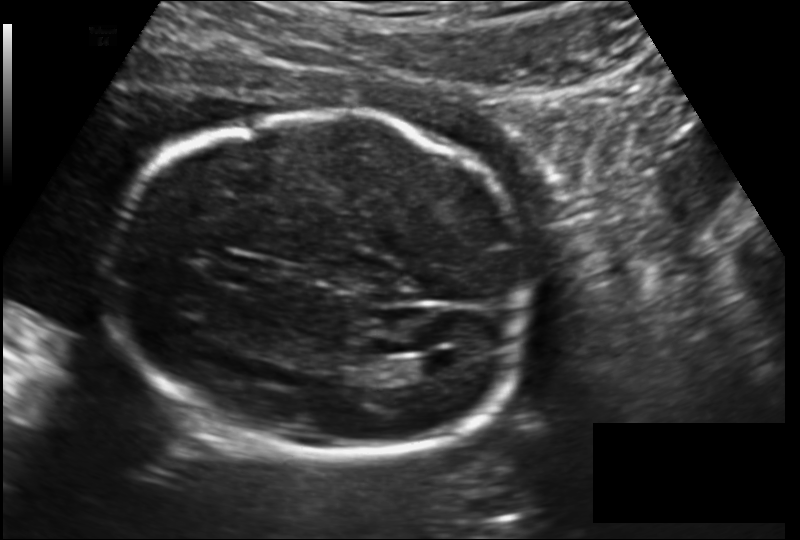
In this fetal head ultrasound, give bounding boxes for the head outline, cavum septum pellucidum (CSP), and lateral ventricle (LV), where visible. Image width: 125.8 mm.

Head: [104,109,536,462]
CSP: [217,252,272,289]
Lateral ventricle: [411,349,461,382]